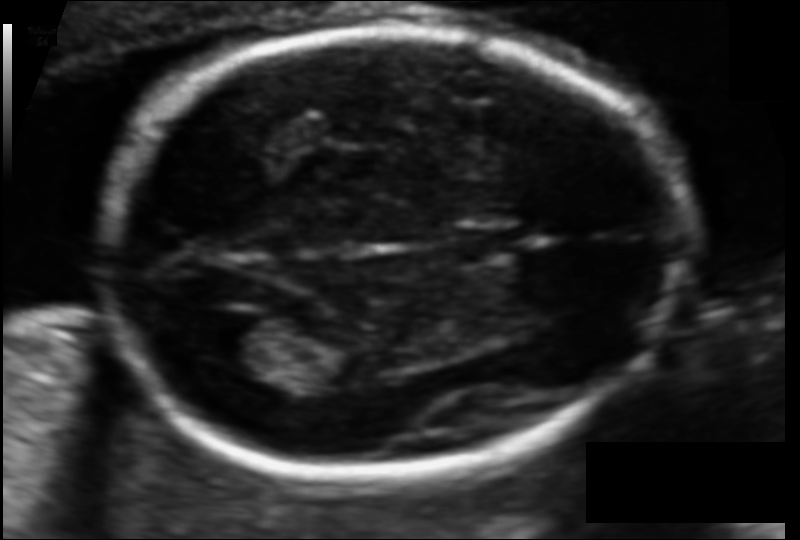
Fetal head ultrasound. Image width: 77.8 mm. Locate the fetal head and, if visible, the cavum septum pellucidum (CSP) and lateral ventricle (LV). Give bounding boxes as [x1,y1,x2,y2].

Head: [101,29,681,479]
CSP: [458,224,520,263]
Lateral ventricle: [188,309,266,363]